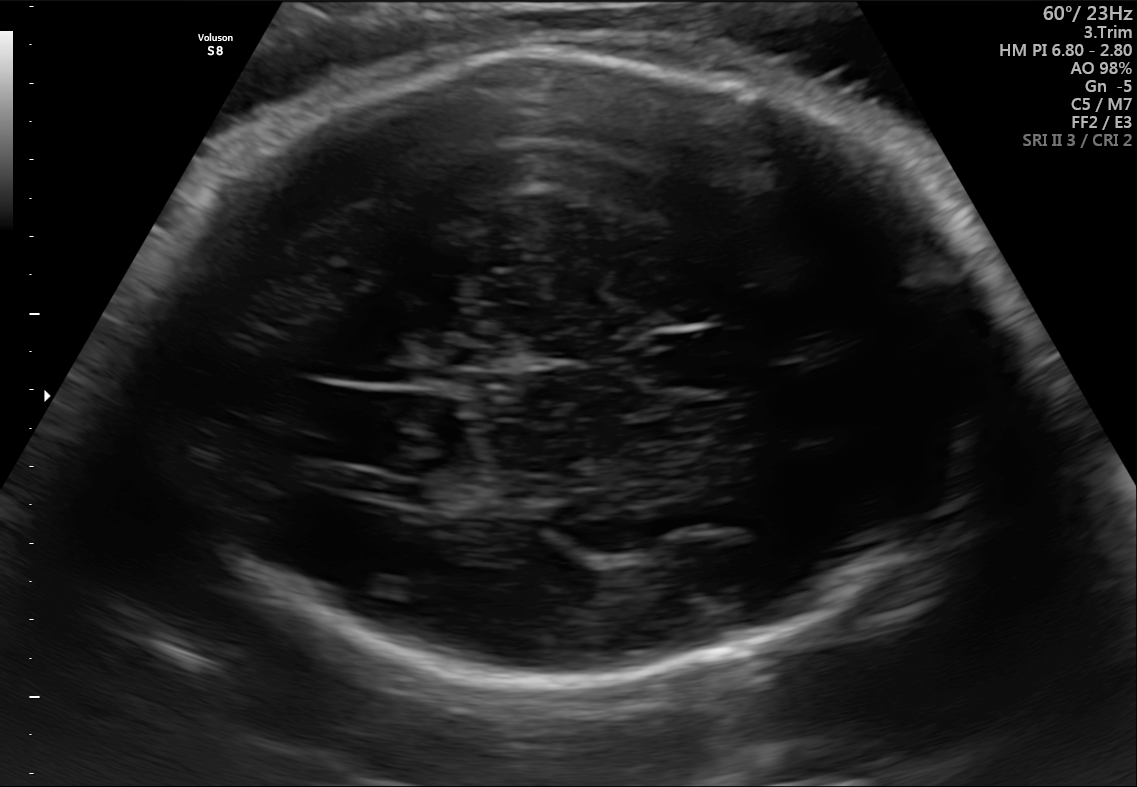
Fetal brain, trans-thalamic plane. Give [x1,y1,x2,y2] bounding boxes for each visible structure among: fetal head, CSP, LV.

Head: [158,51,989,676]
CSP: [648,334,741,388]
Lateral ventricle: [372,470,438,514]